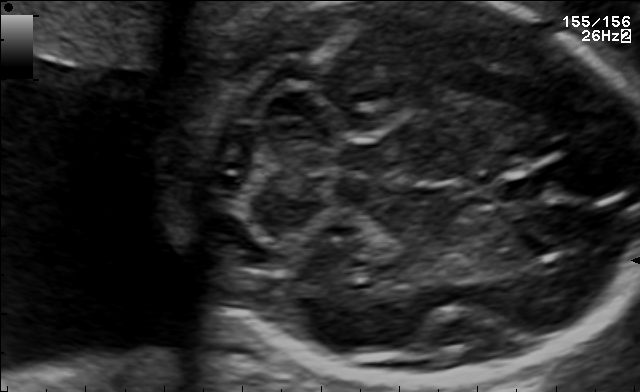
Fetal brain, trans-cerebellum plane. Give [x1,y1,x2,y2] bounding boxes for each visible structure among: fetal head, CSP, LV.

Head: [180,2,639,381]
CSP: [495,171,549,206]